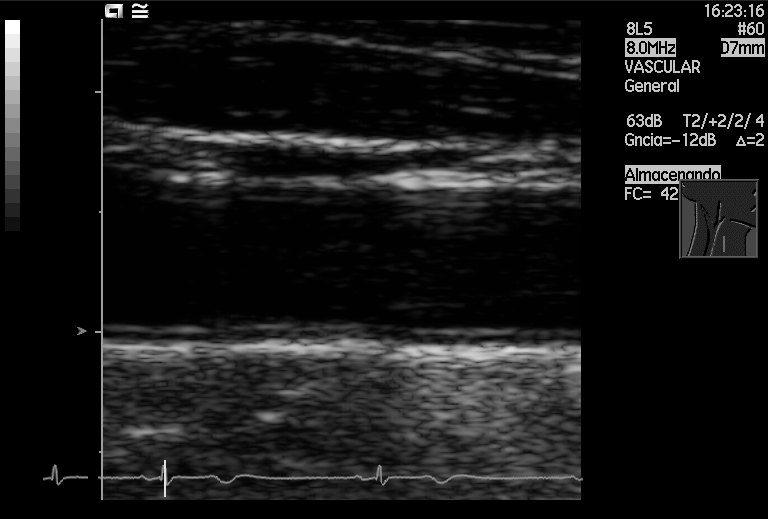
Classify this ultrasound image as one of these — fetal abdomen, fetal brain, fetal femur, fetal thorax, maternal cervix, or other. If it's fetal brain and one of the three standard brain planes (trans-thalamic, trans-cerebellum, trans-ventricular), name which.

Other